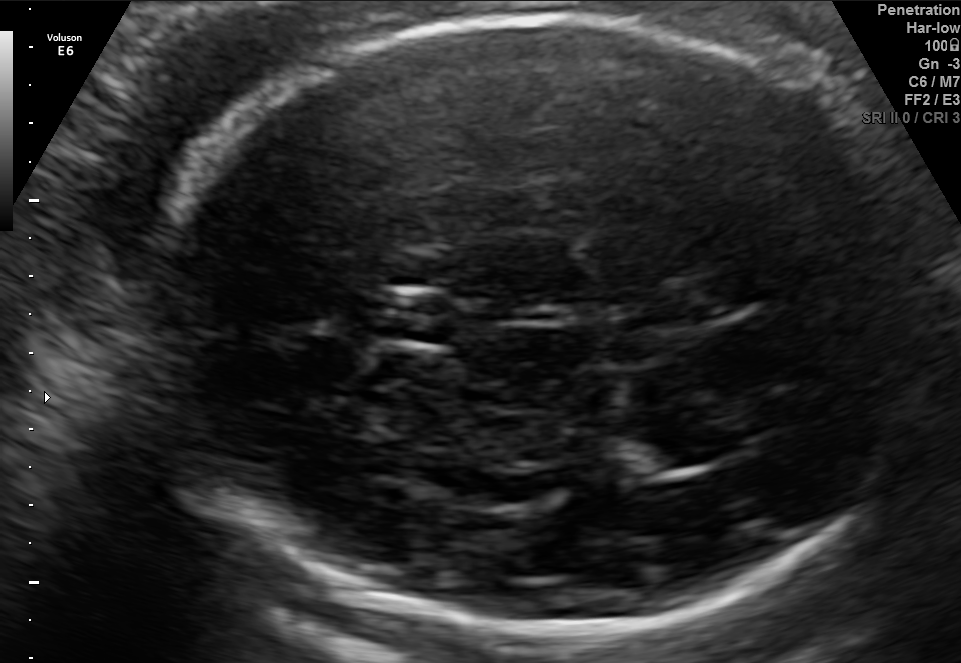
Fetal brain, trans-thalamic plane. Where is the lateral ventricle?

Lateral ventricle bounding box: [612,418,731,482]